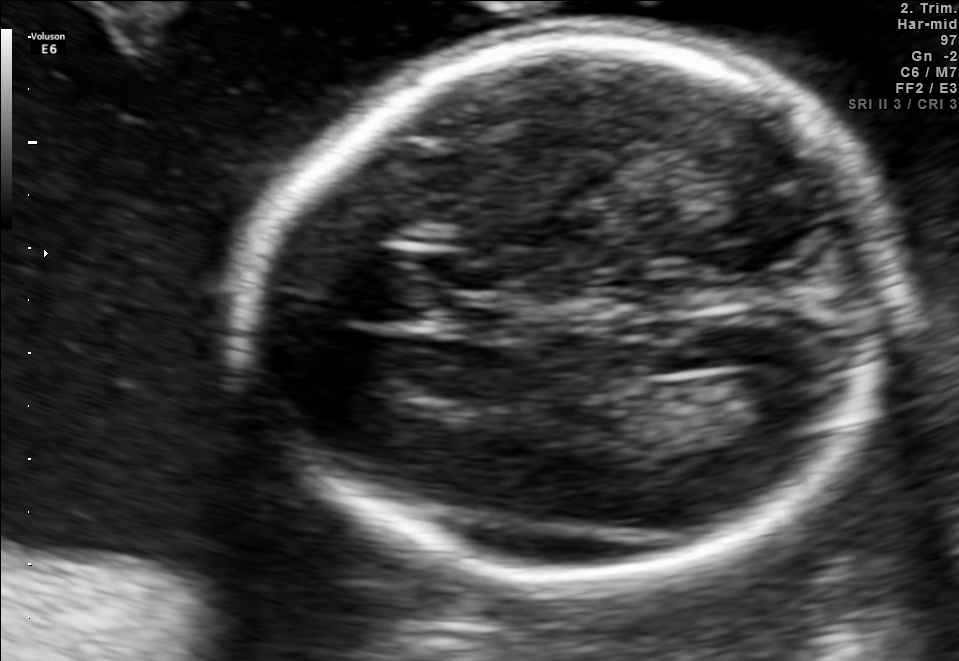
Fetal brain, trans-ventricular plane. Locate the cavum septum pellucidum.

CSP: [435,294,509,339]